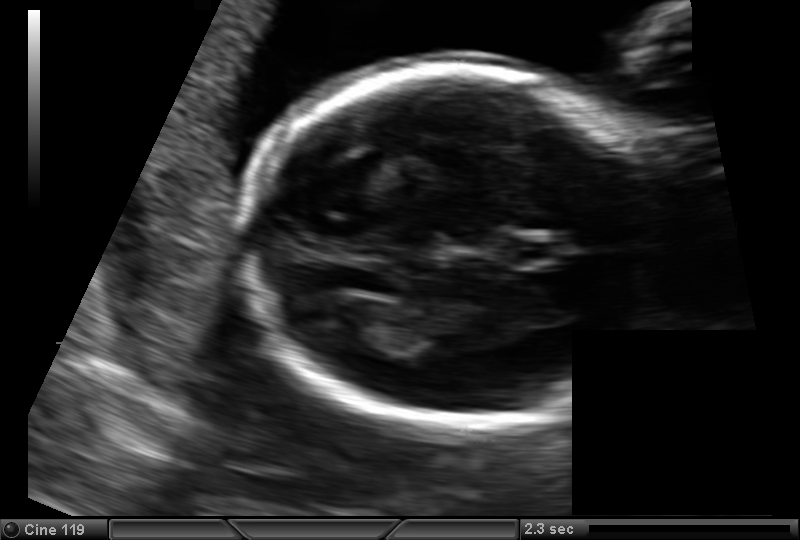
In this fetal head ultrasound, give the bounding box of the lateral ventricle. Image width: 103.2 mm.

[307,292,379,346]